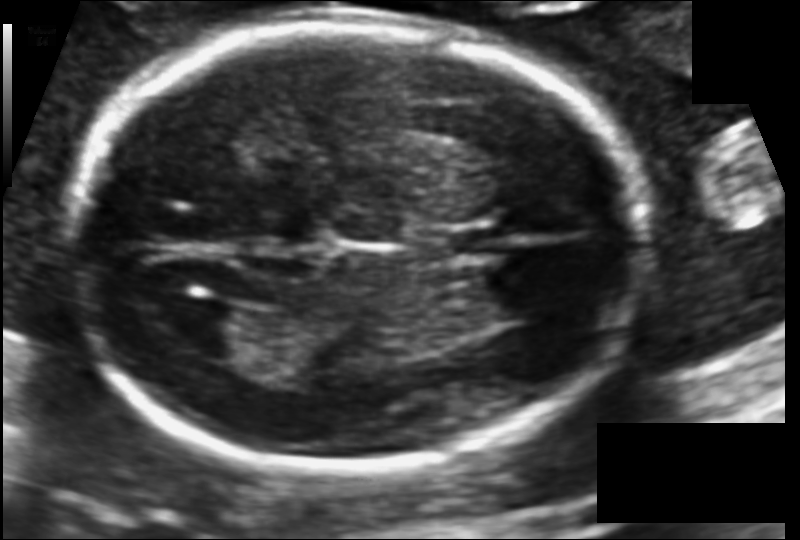
Fetal head ultrasound. Image width: 90.1 mm. Locate the cavum septum pellucidum.

CSP: [434,221,500,262]